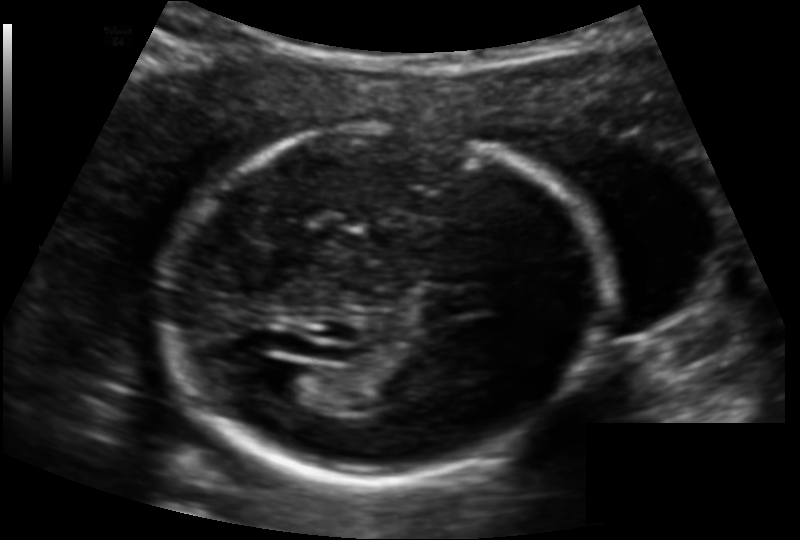
Measure the fetal head circumference shown in this ultrasound image. Image width: 105.9 mm.

Head circumference: 176.4 mm.